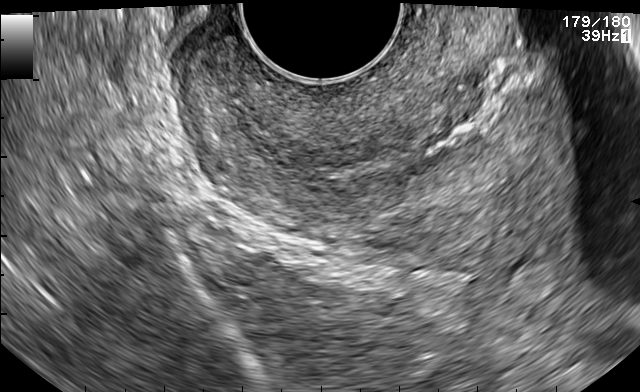
This is a 2D ultrasound frame. Does it show fetal abdomen, fetal brain, fetal femur, fetal thorax, maternal cervix, or other? If it's fetal brain and one of the three standard brain planes (trans-thalamic, trans-cerebellum, trans-ventricular), name which.

Maternal cervix